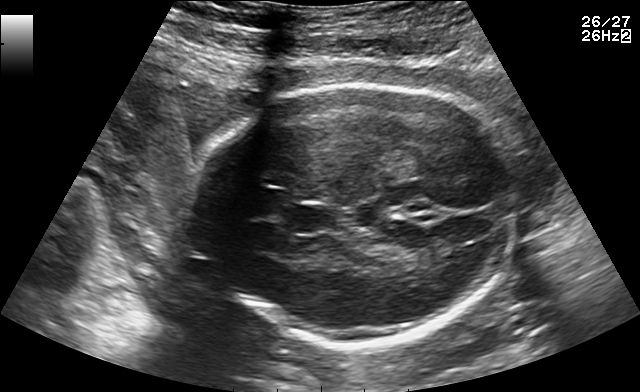
In this fetal brain, trans-thalamic plane, give the bounding box of the fetal head.

[185,85,519,348]